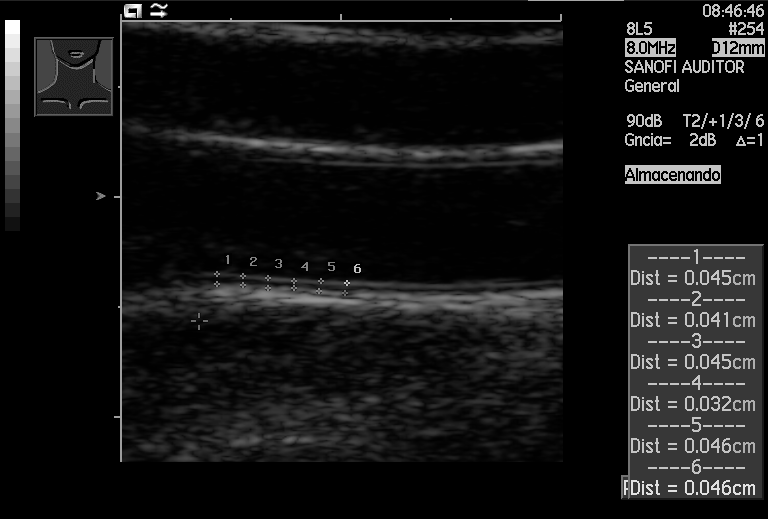
This is a 2D ultrasound frame. Does it show fetal abdomen, fetal brain, fetal femur, fetal thorax, maternal cervix, or other? If it's fetal brain and one of the three standard brain planes (trans-thalamic, trans-cerebellum, trans-ventricular), name which.

Other